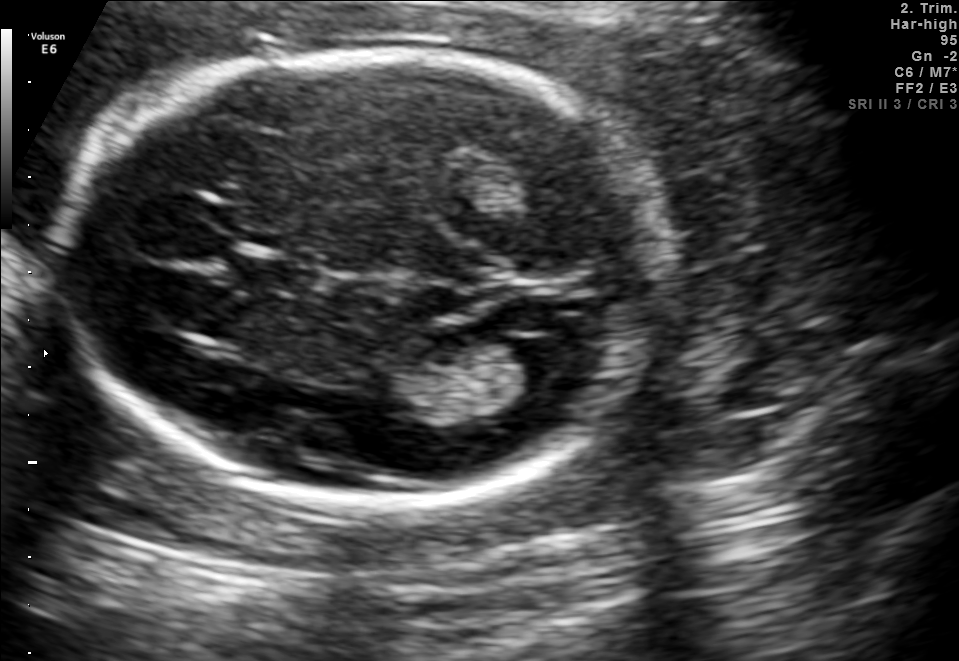
Identify the standard plane in this ultrasound image: fetal abdomen, fetal brain, fetal femur, fetal thorax, maternal cervix, or other. If it's fetal brain and one of the three standard brain planes (trans-thalamic, trans-cerebellum, trans-ventricular), name which.

Fetal brain (trans-ventricular plane)